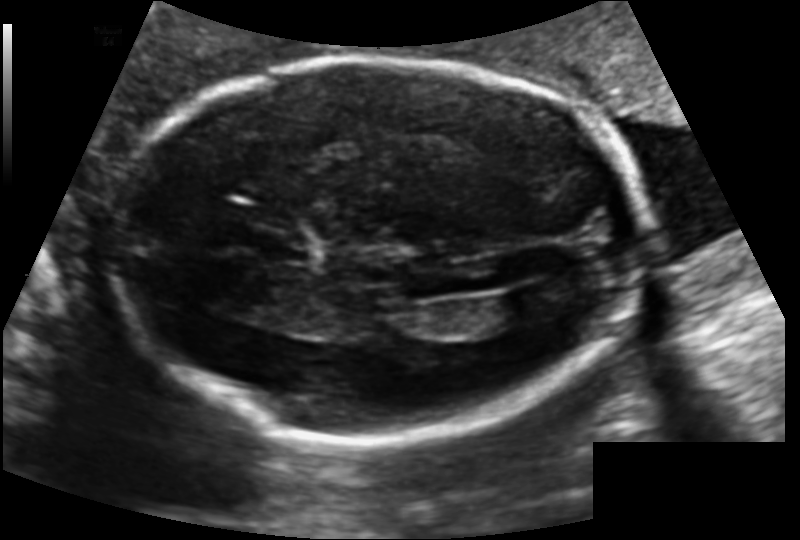
Fetal head ultrasound. Image width: 105.0 mm. Where is the fetal head?

Head bounding box: [112,56,650,440]